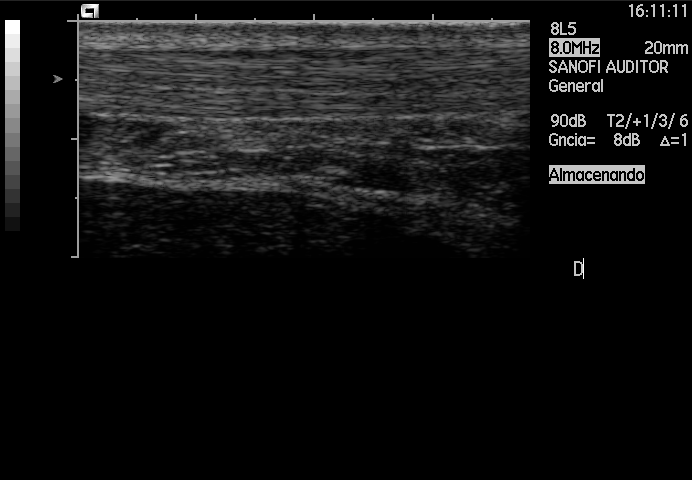
Identify the standard plane in this ultrasound image: fetal abdomen, fetal brain, fetal femur, fetal thorax, maternal cervix, or other. If it's fetal brain and one of the three standard brain planes (trans-thalamic, trans-cerebellum, trans-ventricular), name which.

Other